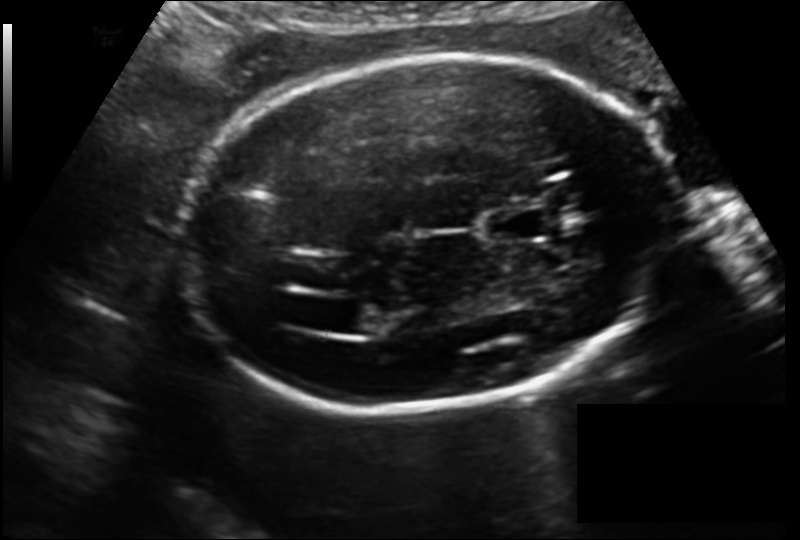
Fetal head ultrasound. Image width: 120.3 mm. Locate the cavum septum pellucidum.

CSP: [484,206,547,243]